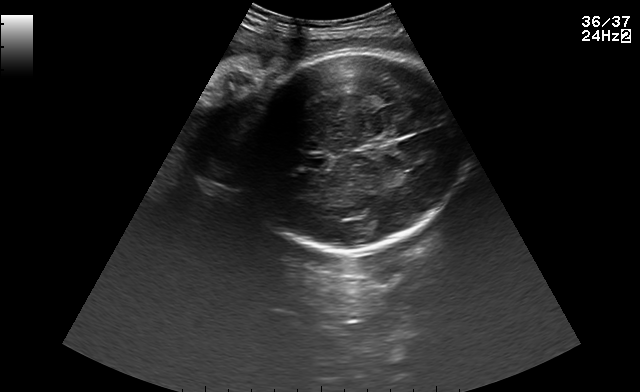
Fetal brain, trans-thalamic plane. Locate the fetal head and, if visible, the cavum septum pellucidum (CSP) and lateral ventricle (LV). Give bounding boxes as [x1,y1,x2,y2].

Head: [244,52,462,255]
CSP: [306,155,328,168]